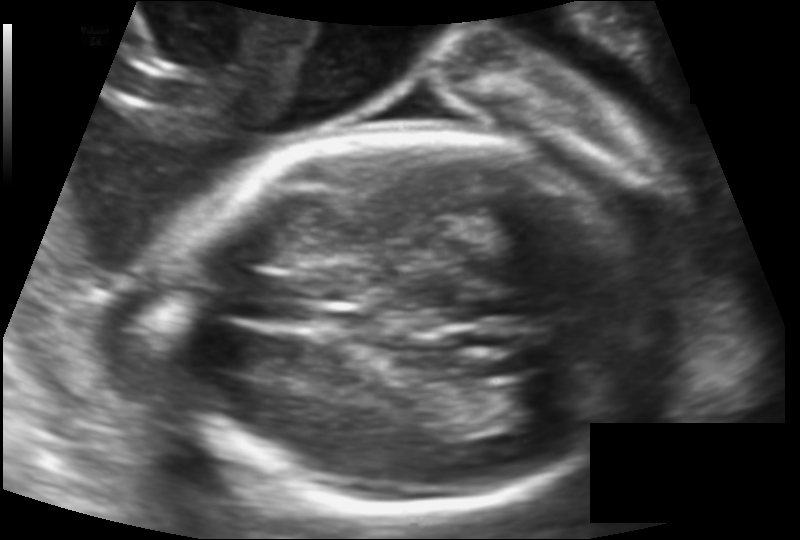
In this fetal head ultrasound, give bounding boxes for the head outline, cavum septum pellucidum (CSP), and lateral ventricle (LV), where visible. Image width: 106.2 mm.

Head: [170,129,655,515]
Lateral ventricle: [497,372,578,428]